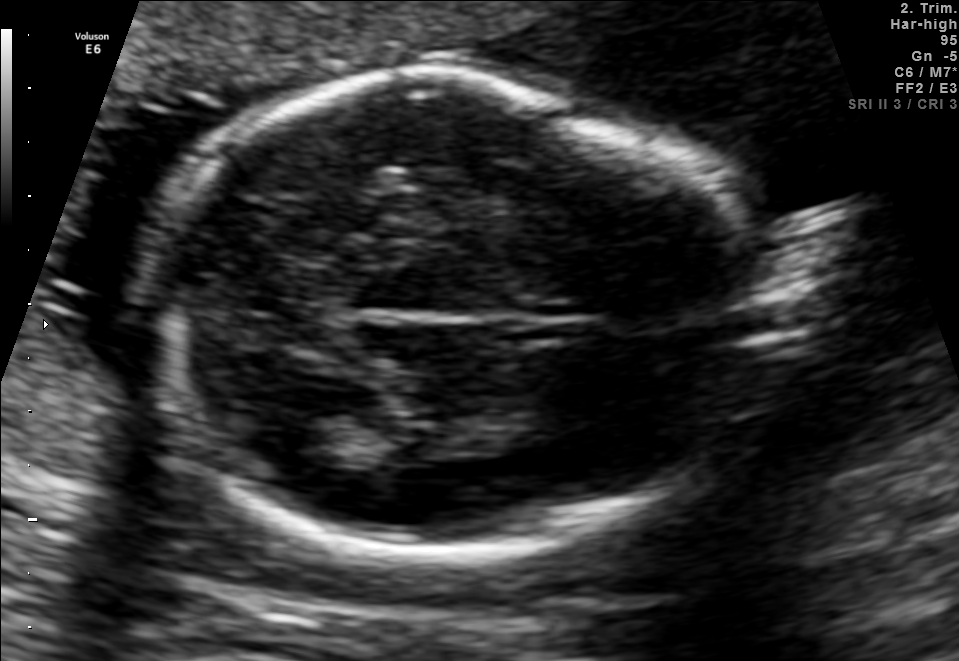
Fetal brain, trans-thalamic plane. Give [x1,y1,x2,y2] bounding boxes for each visible structure among: fetal head, CSP, LV.

Head: [149,72,754,547]